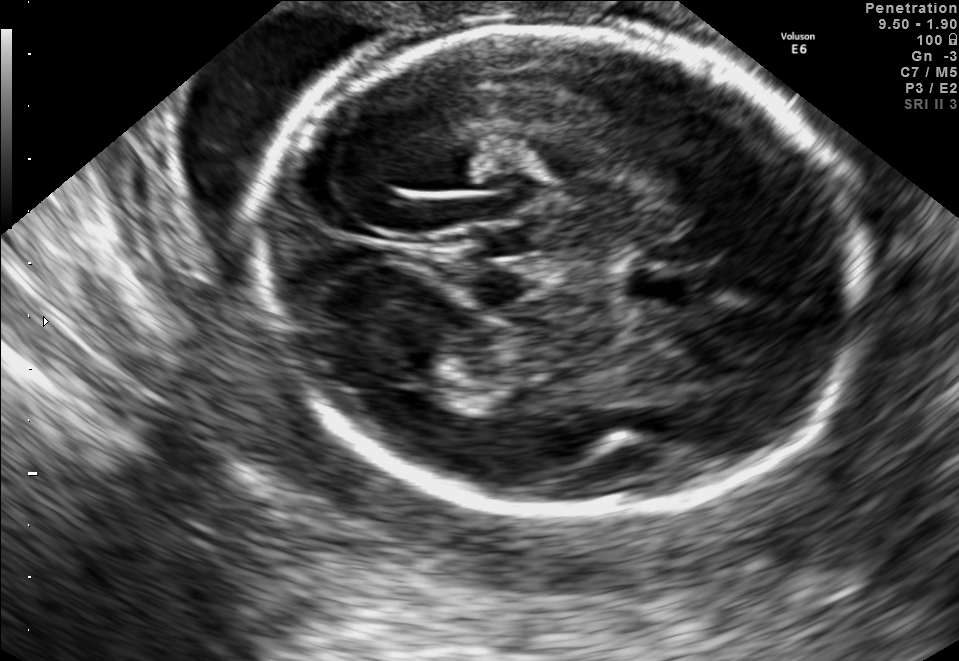
In this fetal brain, trans-thalamic plane, give the bounding box of the fetal head.

[258,23,861,512]